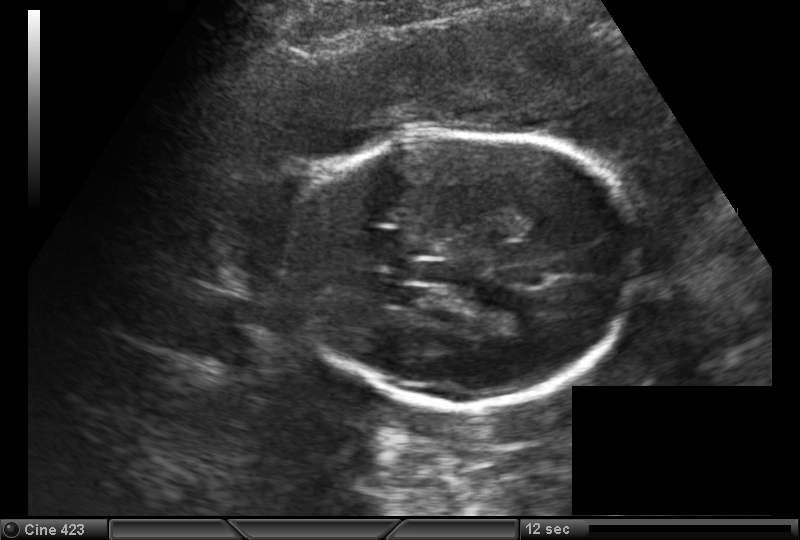
In this fetal head ultrasound, give the bounding box of the fetal head. Image width: 138.2 mm.

[289,132,636,409]